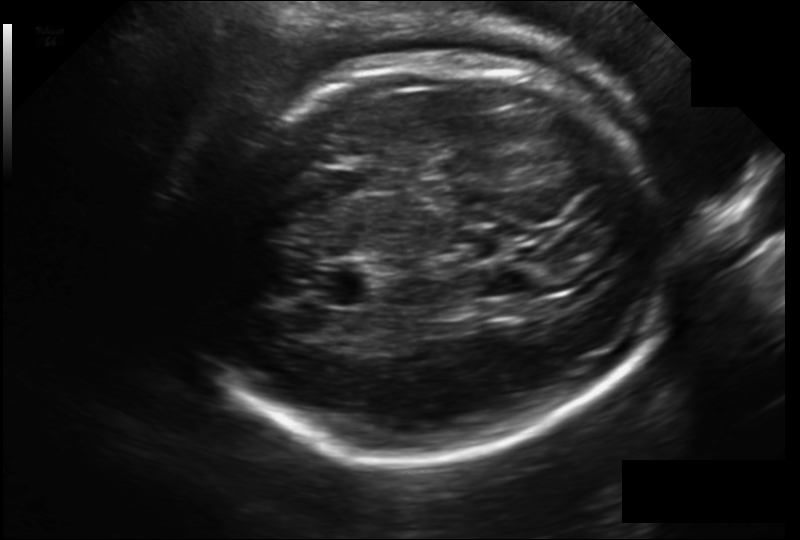
Measure the fetal head circumference shown in this ultrasound image. Image width: 162.0 mm.

Head circumference: 286.5 mm.